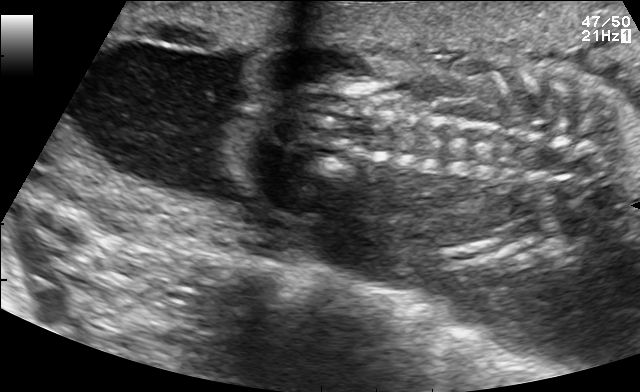
This is a 2D ultrasound frame. Does it show fetal abdomen, fetal brain, fetal femur, fetal thorax, maternal cervix, or other? If it's fetal brain and one of the three standard brain planes (trans-thalamic, trans-cerebellum, trans-ventricular), name which.

Other